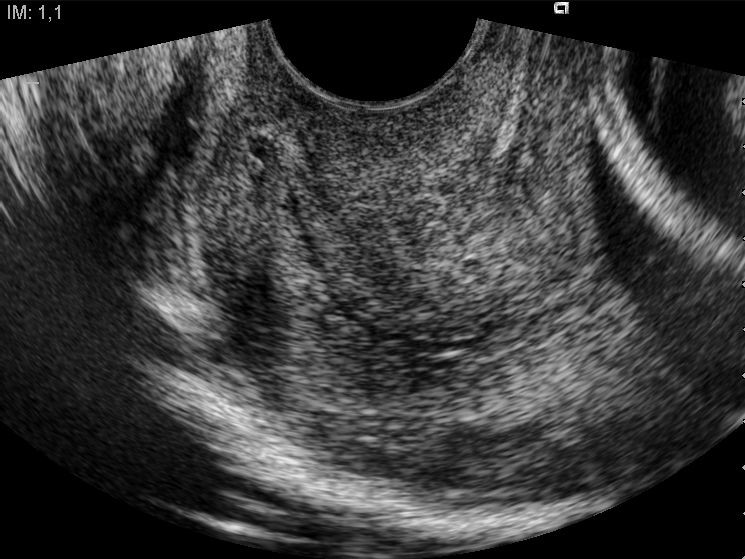
This is a 2D ultrasound frame. Does it show fetal abdomen, fetal brain, fetal femur, fetal thorax, maternal cervix, or other? If it's fetal brain and one of the three standard brain planes (trans-thalamic, trans-cerebellum, trans-ventricular), name which.

Maternal cervix